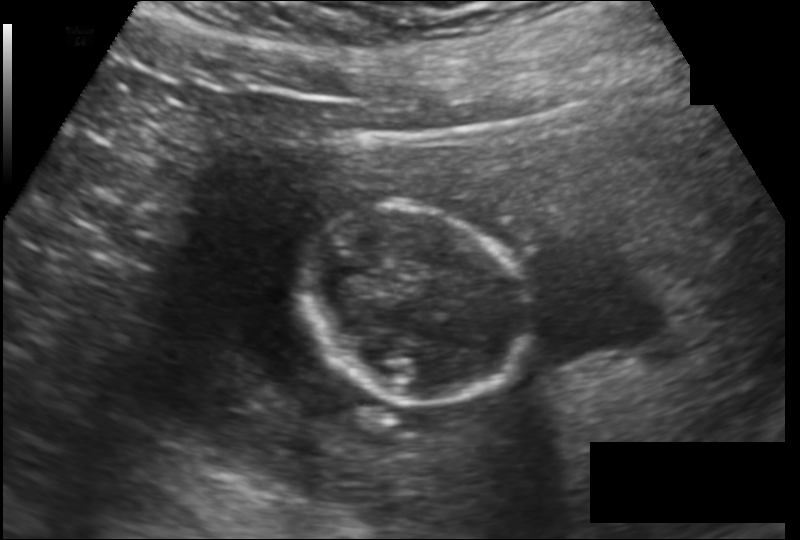
Measure the fetal head circumference shown in this ultrasound image. Image width: 119.2 mm.

Head circumference: 105.6 mm.